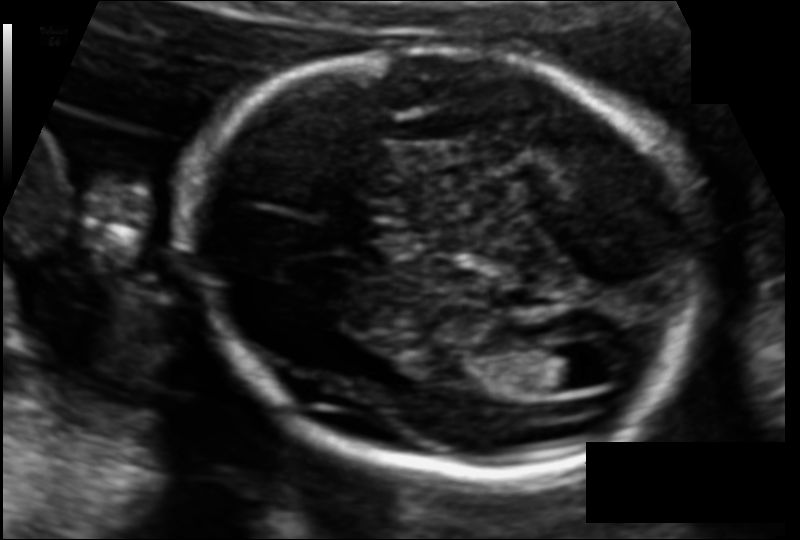
In this fetal head ultrasound, give bounding boxes for the head outline, cavum septum pellucidum (CSP), and lateral ventricle (LV), where visible. Image width: 87.7 mm.

Head: [191,46,707,478]
Lateral ventricle: [522,345,590,393]